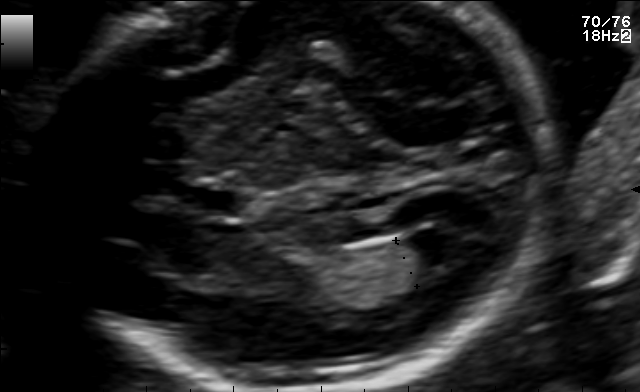
Identify the standard plane in this ultrasound image: fetal abdomen, fetal brain, fetal femur, fetal thorax, maternal cervix, or other. If it's fetal brain and one of the three standard brain planes (trans-thalamic, trans-cerebellum, trans-ventricular), name which.

Other